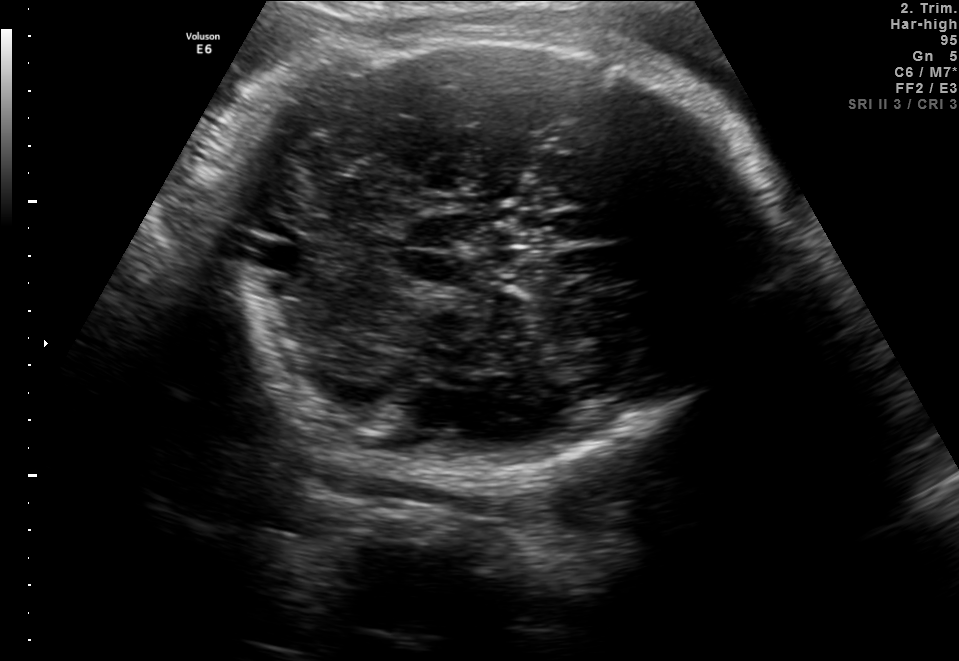
Which standard ultrasound plane is shown: fetal abdomen, fetal brain, fetal femur, fetal thorax, maternal cervix, or other? If it's fetal brain and one of the three standard brain planes (trans-thalamic, trans-cerebellum, trans-ventricular), name which.

Fetal brain (trans-cerebellum plane)